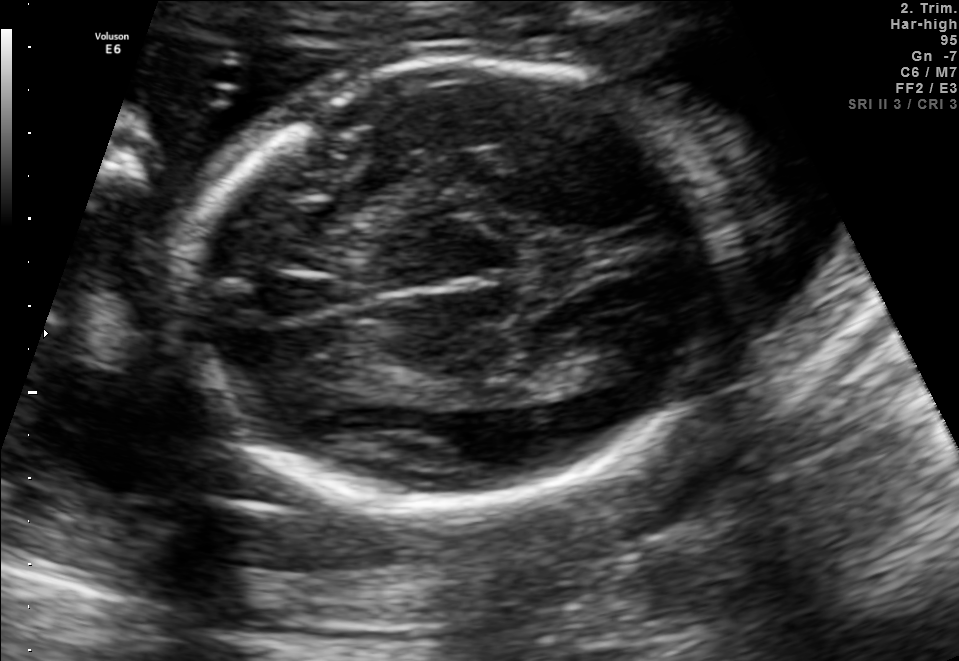
Fetal brain, trans-thalamic plane. Give [x1,y1,x2,y2] bounding boxes for each visible structure among: fetal head, CSP, LV.

Head: [182,56,719,507]